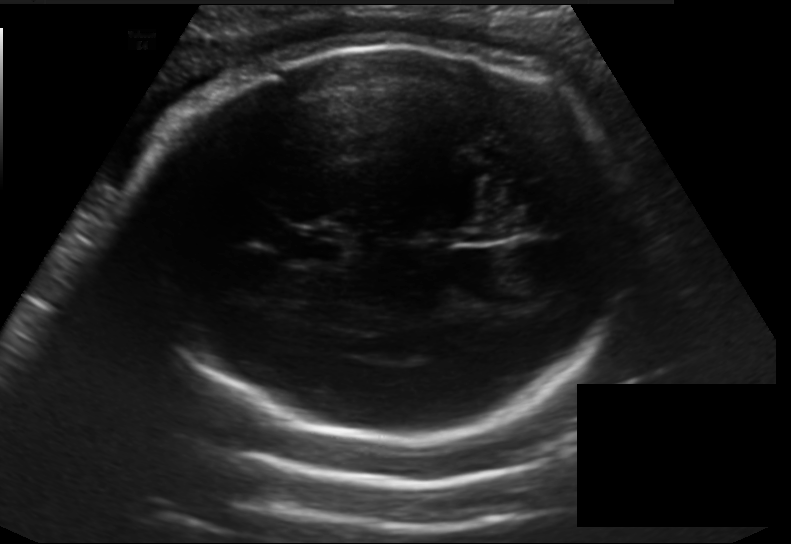
From this fetal ultrasound, estimate the head circumference (image width 156.8 mm).

Head circumference: 292.4 mm.